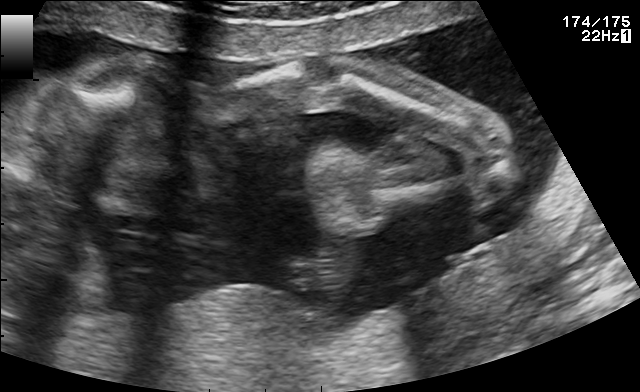
Which standard ultrasound plane is shown: fetal abdomen, fetal brain, fetal femur, fetal thorax, maternal cervix, or other? If it's fetal brain and one of the three standard brain planes (trans-thalamic, trans-cerebellum, trans-ventricular), name which.

Other